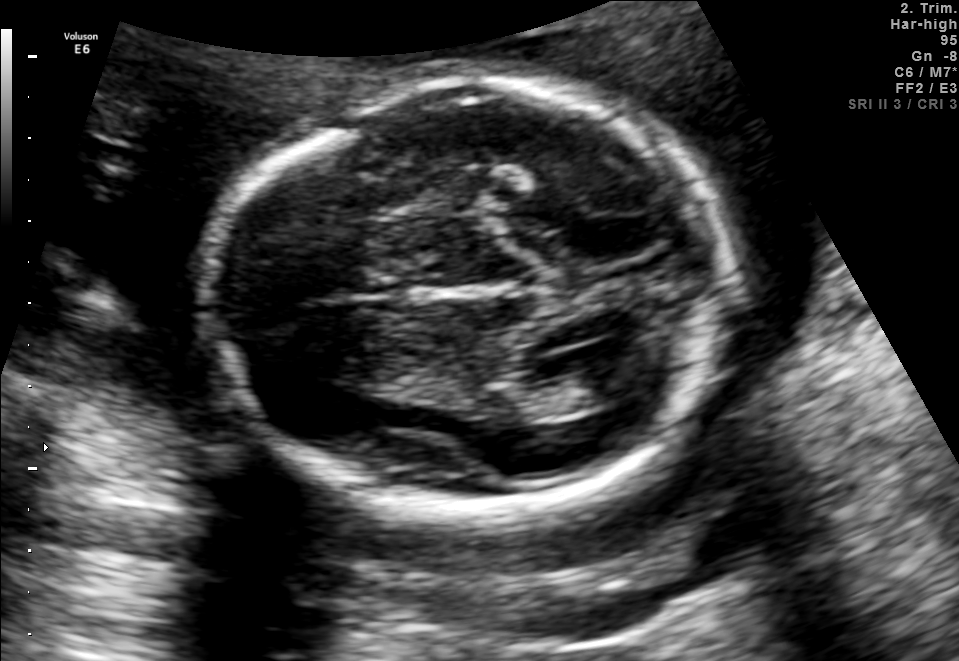
In this fetal brain, trans-ventricular plane, give the bounding box of the lateral ventricle.

[582,356,651,408]